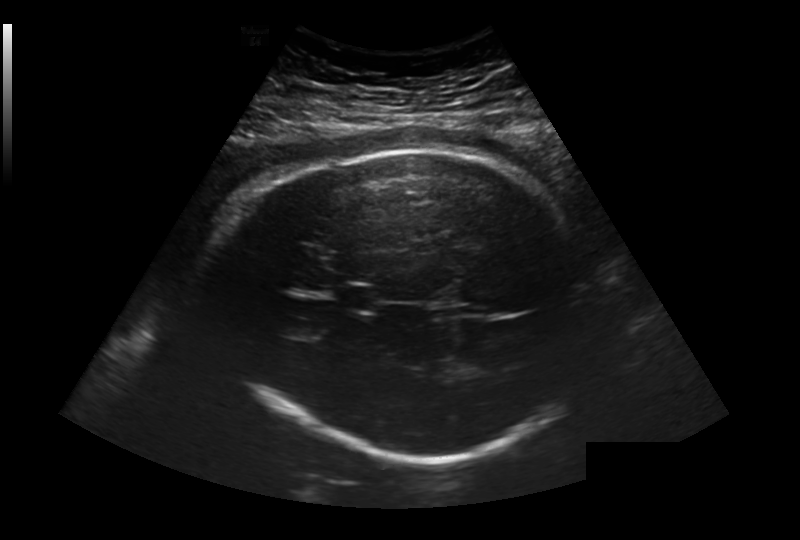
Fetal head ultrasound. Image width: 224.9 mm. Locate the fetal head and, if visible, the cavum septum pellucidum (CSP) and lateral ventricle (LV). Give bounding boxes as [x1,y1,x2,y2].

Head: [216,149,602,458]
CSP: [335,282,383,316]